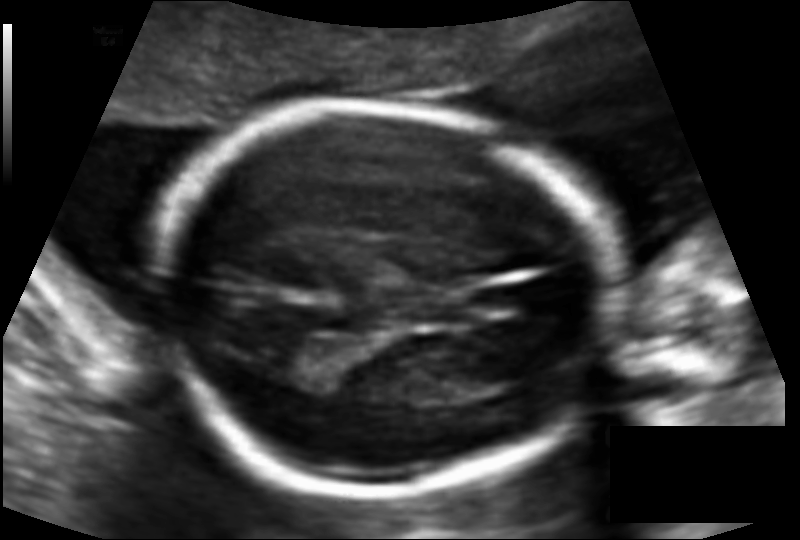
In this fetal head ultrasound, give the bounding box of the fetal head. Image width: 87.7 mm.

[157,107,606,492]